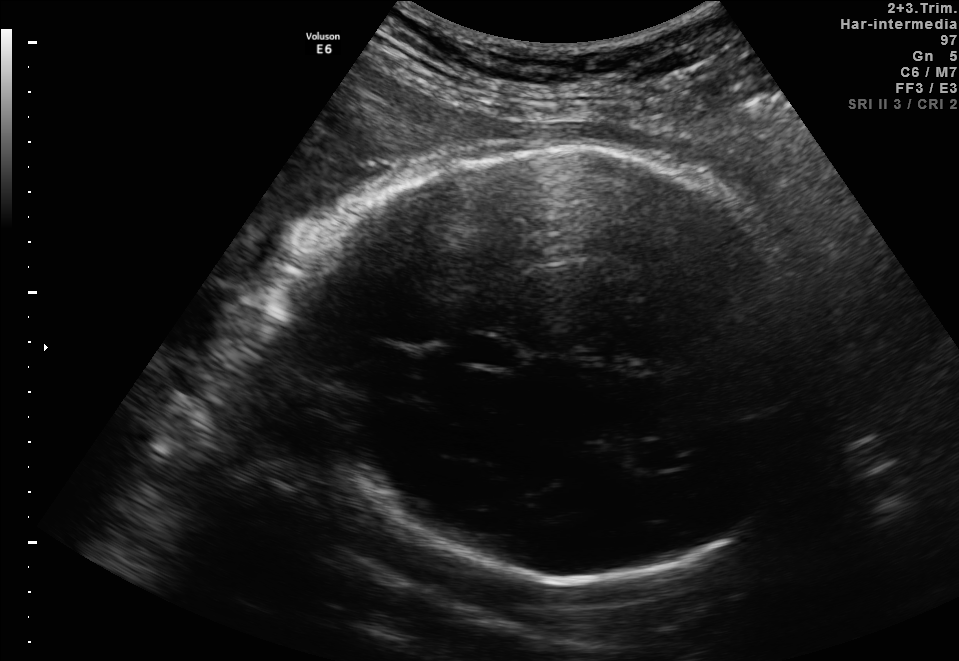
Classify this ultrasound image as one of these — fetal abdomen, fetal brain, fetal femur, fetal thorax, maternal cervix, or other. If it's fetal brain and one of the three standard brain planes (trans-thalamic, trans-cerebellum, trans-ventricular), name which.

Fetal brain (trans-thalamic plane)